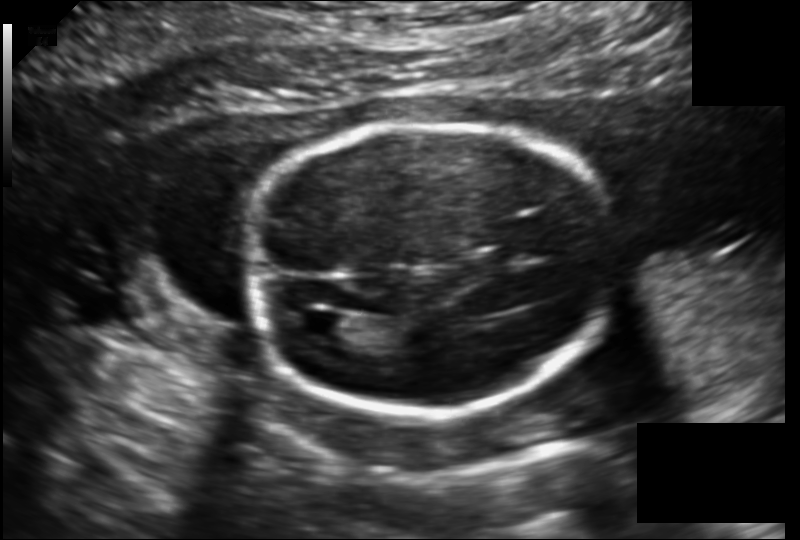
Measure the fetal head circumference shown in this ultrasound image. Image width: 119.0 mm.

Head circumference: 159.9 mm.